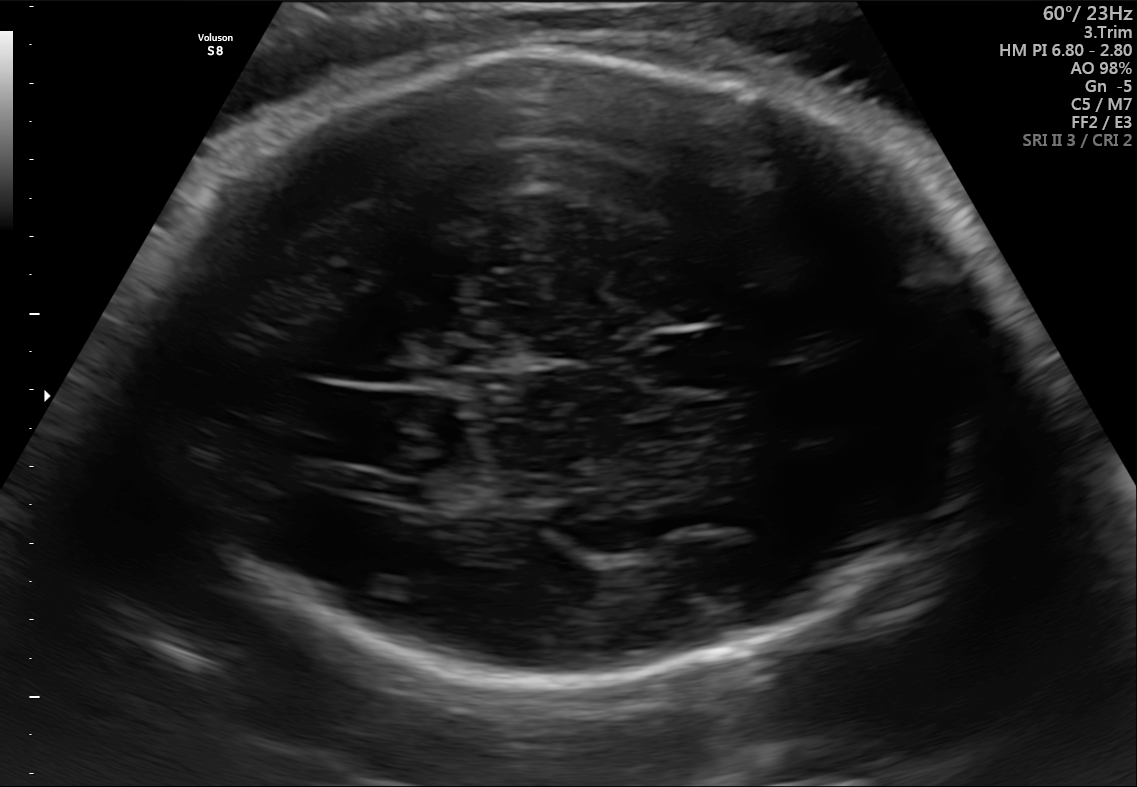
Fetal brain, trans-thalamic plane. Where is the cavum septum pellucidum?

CSP bounding box: [648,334,741,388]